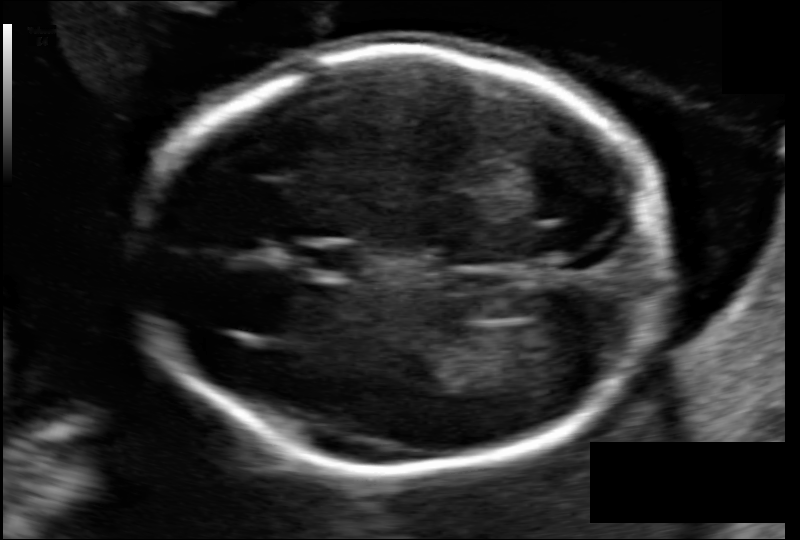
Measure the fetal head circumference shown in this ultrasound image. Image width: 82.2 mm.

Head circumference: 156.3 mm.